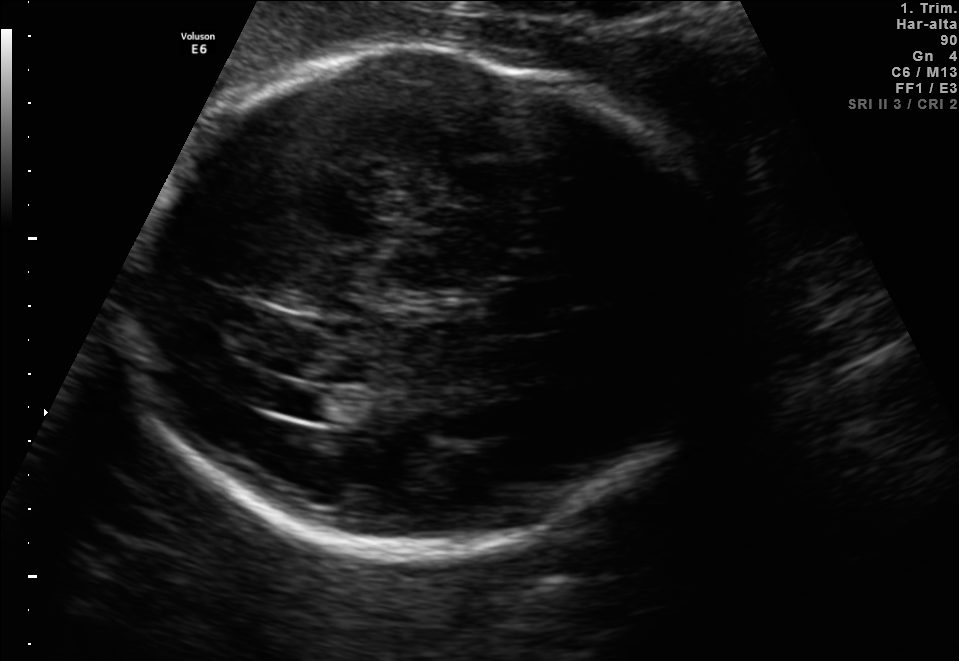
Fetal brain, trans-ventricular plane. Locate the fetal head.

Head: [135,44,740,565]